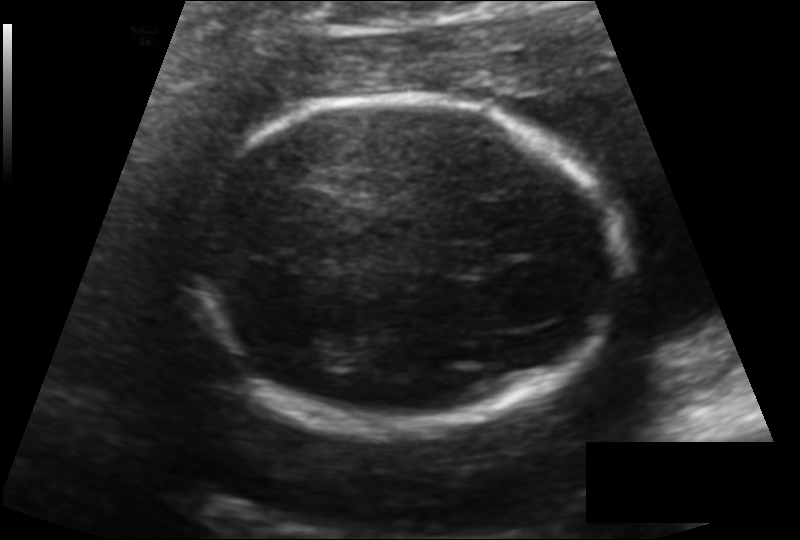
Fetal head ultrasound. Image width: 109.0 mm. Locate the fetal head.

Head: [178,99,627,430]